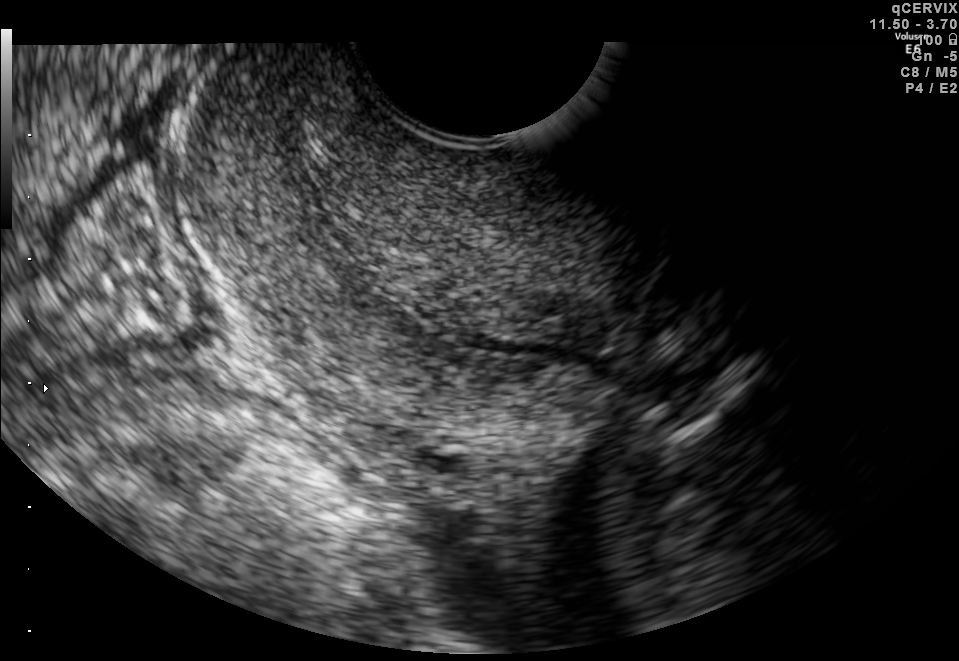
Identify the standard plane in this ultrasound image: fetal abdomen, fetal brain, fetal femur, fetal thorax, maternal cervix, or other. If it's fetal brain and one of the three standard brain planes (trans-thalamic, trans-cerebellum, trans-ventricular), name which.

Maternal cervix